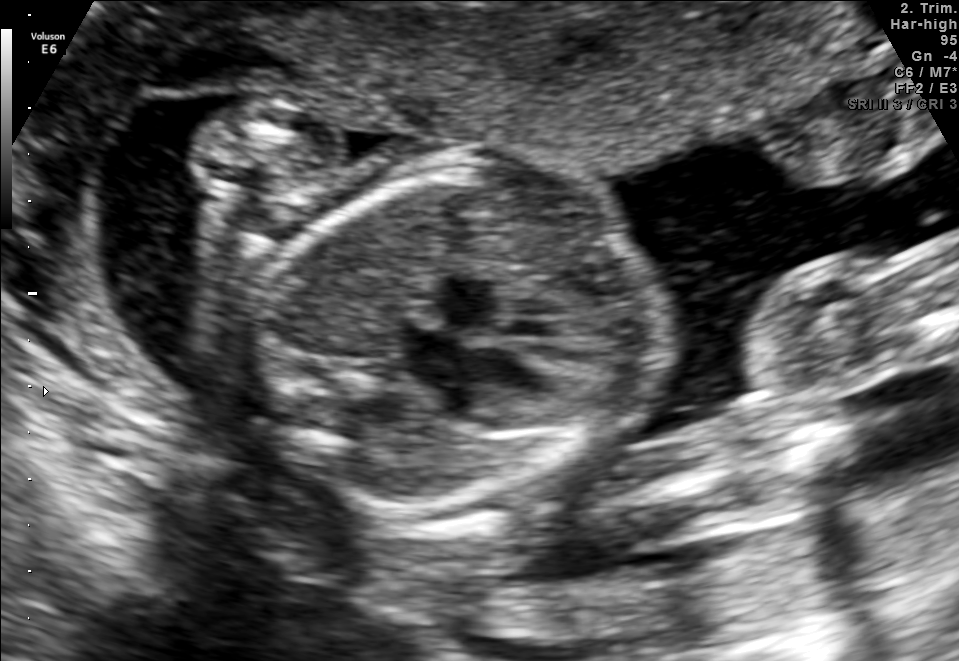
Classify this ultrasound image as one of these — fetal abdomen, fetal brain, fetal femur, fetal thorax, maternal cervix, or other. If it's fetal brain and one of the three standard brain planes (trans-thalamic, trans-cerebellum, trans-ventricular), name which.

Fetal thorax